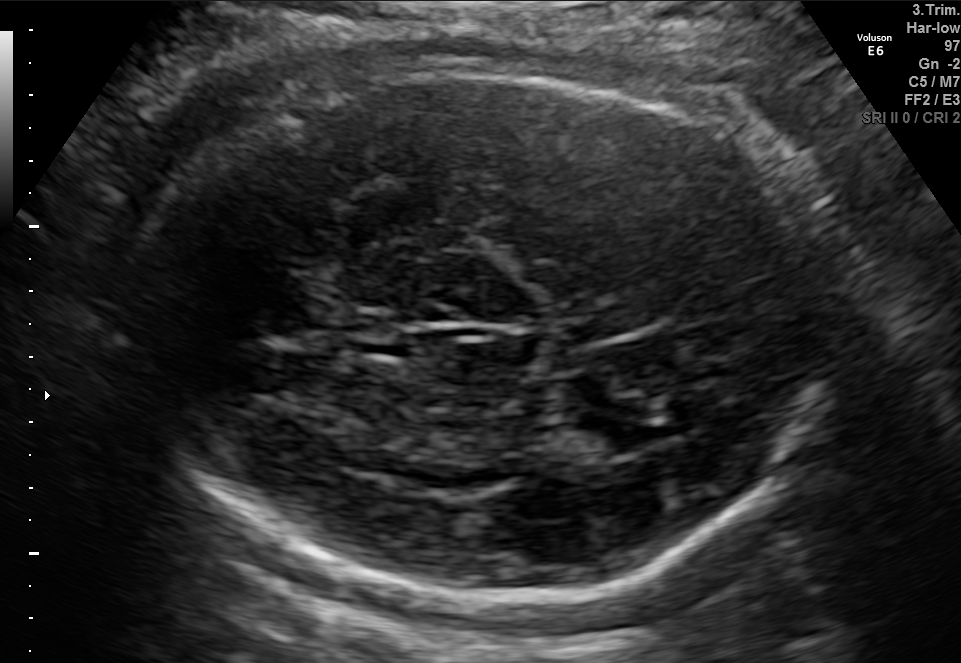
Fetal brain, trans-thalamic plane. Locate the fetal head.

Head: [131,66,830,611]